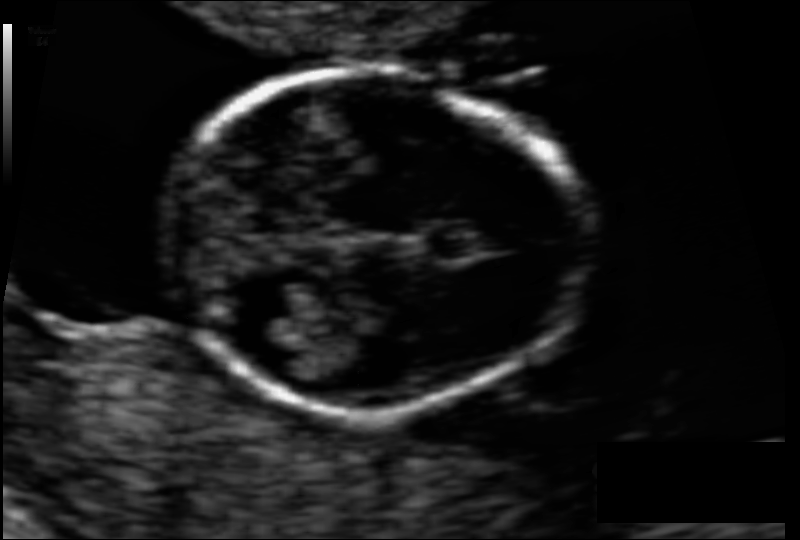
Fetal head ultrasound. Image width: 52.1 mm. Give [x1,y1,x2,y2] bounding boxes for each visible structure among: fetal head, CSP, LV.

Head: [163,73,586,413]
CSP: [429,221,495,263]